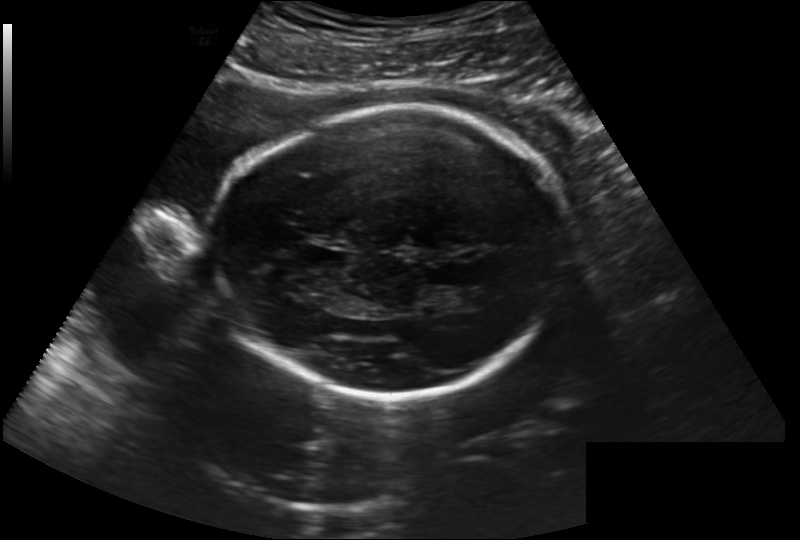
In this fetal head ultrasound, give bounding boxes for the head outline, cavum septum pellucidum (CSP), and lateral ventricle (LV), where visible. Image width: 177.2 mm.

Head: [214,107,568,399]